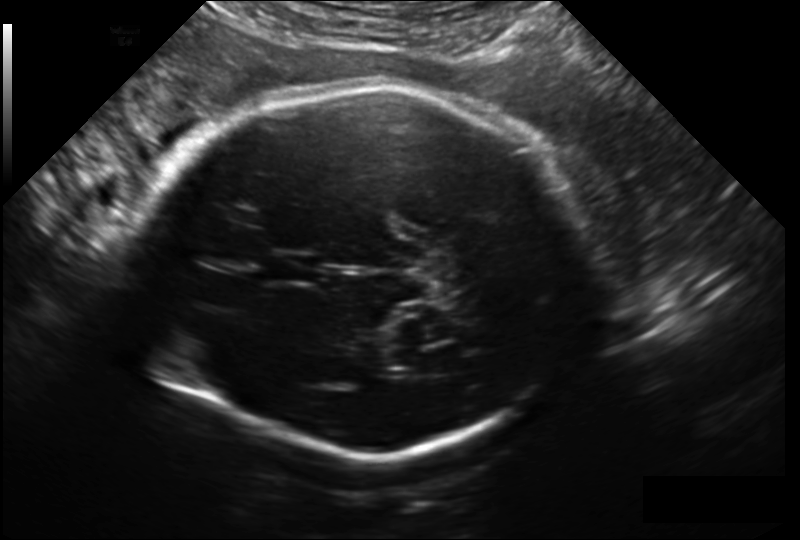
Fetal head ultrasound. Image width: 167.2 mm. Where is the fetal head?

Head bounding box: [136,86,589,454]